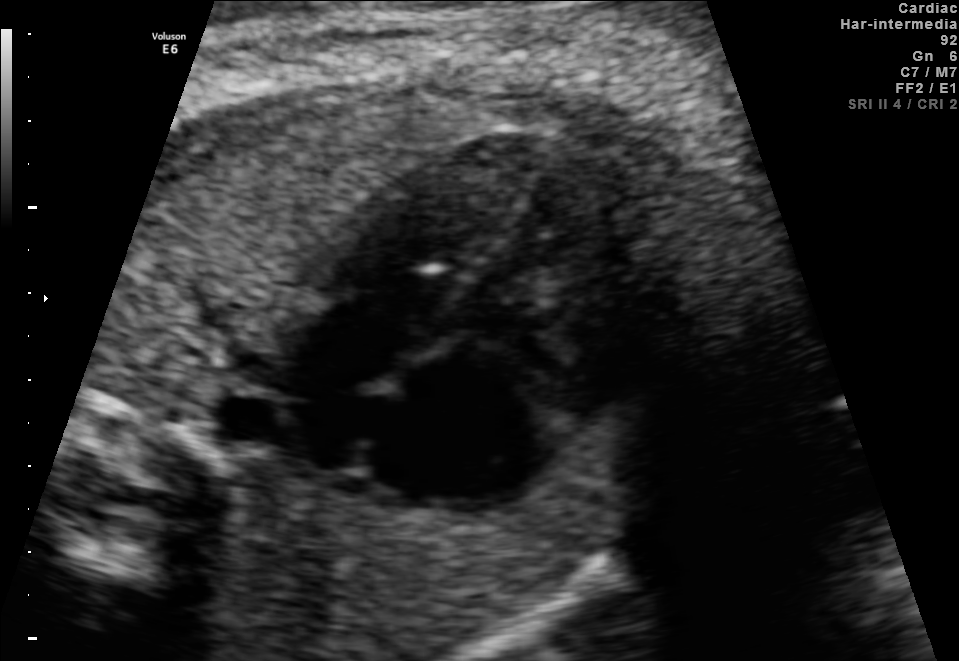
Which standard ultrasound plane is shown: fetal abdomen, fetal brain, fetal femur, fetal thorax, maternal cervix, or other? If it's fetal brain and one of the three standard brain planes (trans-thalamic, trans-cerebellum, trans-ventricular), name which.

Fetal thorax